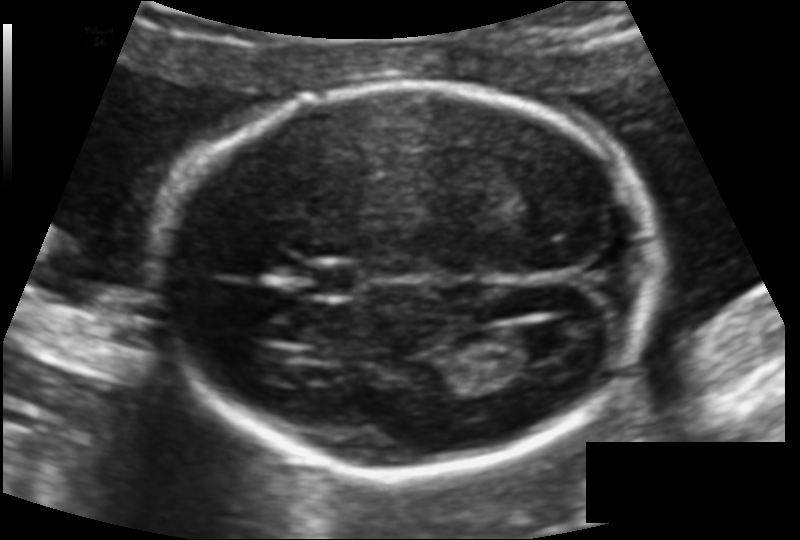
In this fetal head ultrasound, give the bounding box of the lateral ventricle. Image width: 93.9 mm.

[495,321,566,368]